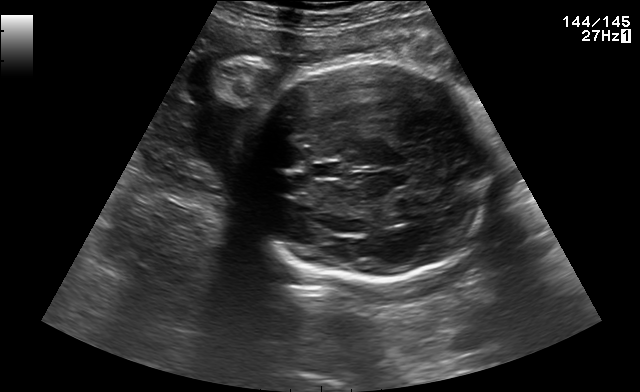
Fetal brain, trans-thalamic plane. Locate the fetal head and, if visible, the cavum septum pellucidum (CSP) and lateral ventricle (LV). Give bounding boxes as [x1,y1,x2,y2].

Head: [238,64,500,279]
CSP: [312,161,344,179]